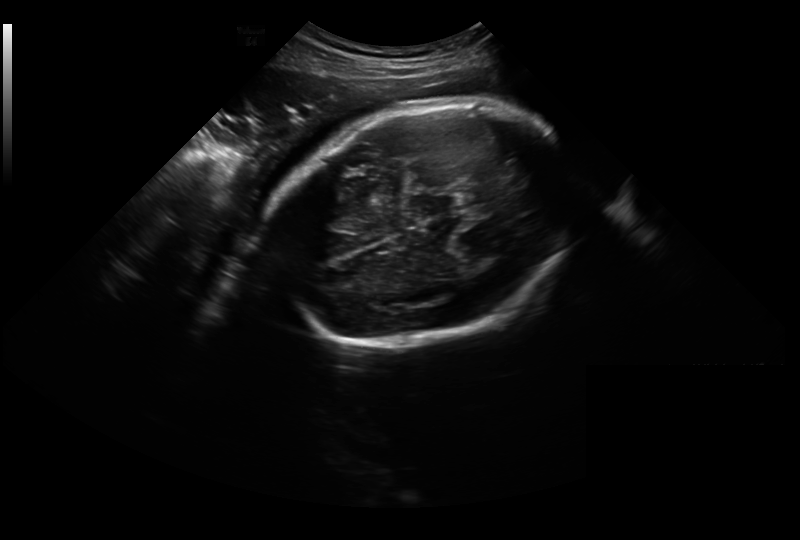
Measure the fetal head circumference shown in this ultrasound image. Image width: 261.1 mm.

Head circumference: 288.2 mm.